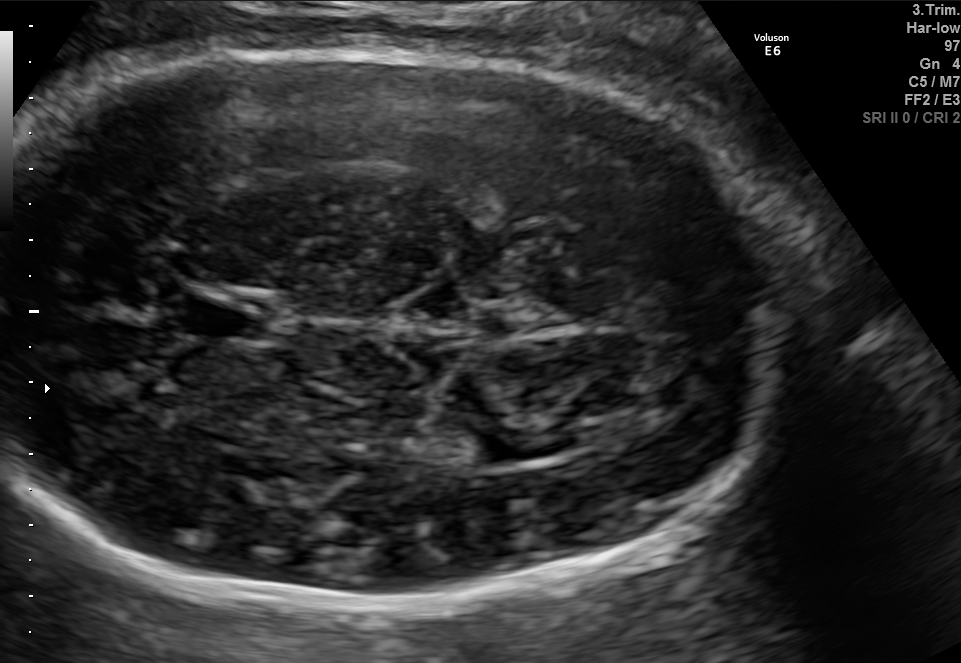
Fetal brain, trans-thalamic plane. Locate the cavum septum pellucidum.

CSP: [183,296,270,337]